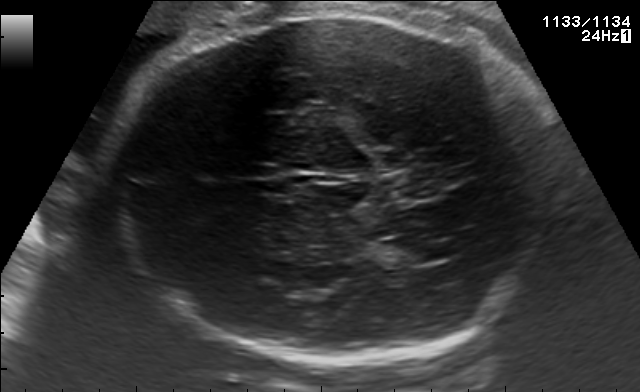
In this fetal brain, trans-ventricular plane, give bounding boxes for the head outline, cavum septum pellucidum (CSP), and lateral ventricle (LV), where visible.

Head: [108,11,565,365]